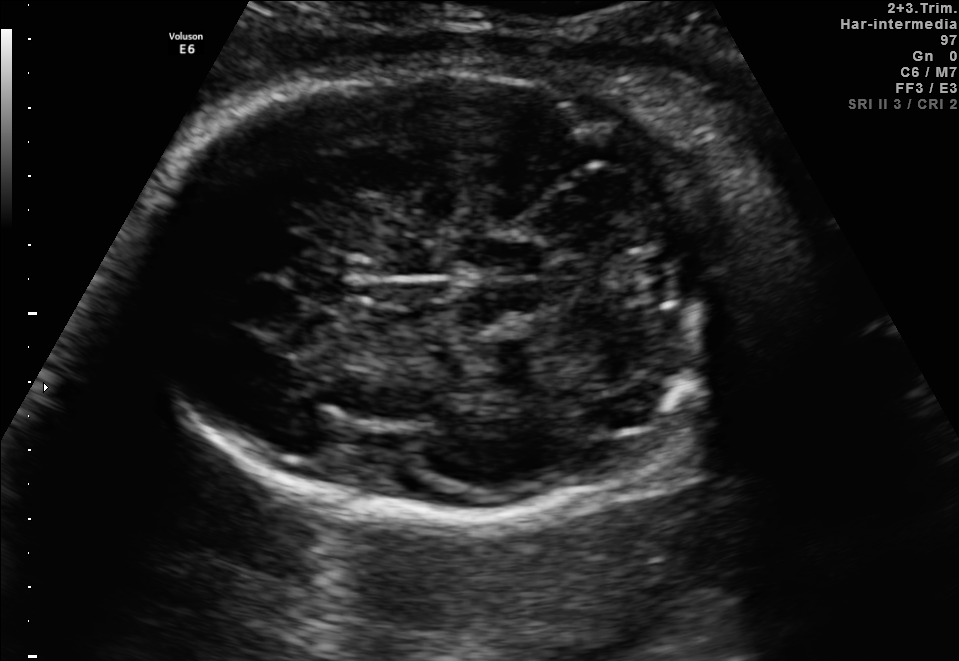
In this fetal brain, trans-cerebellum plane, give the bounding box of the fetal head.

[141,60,746,529]